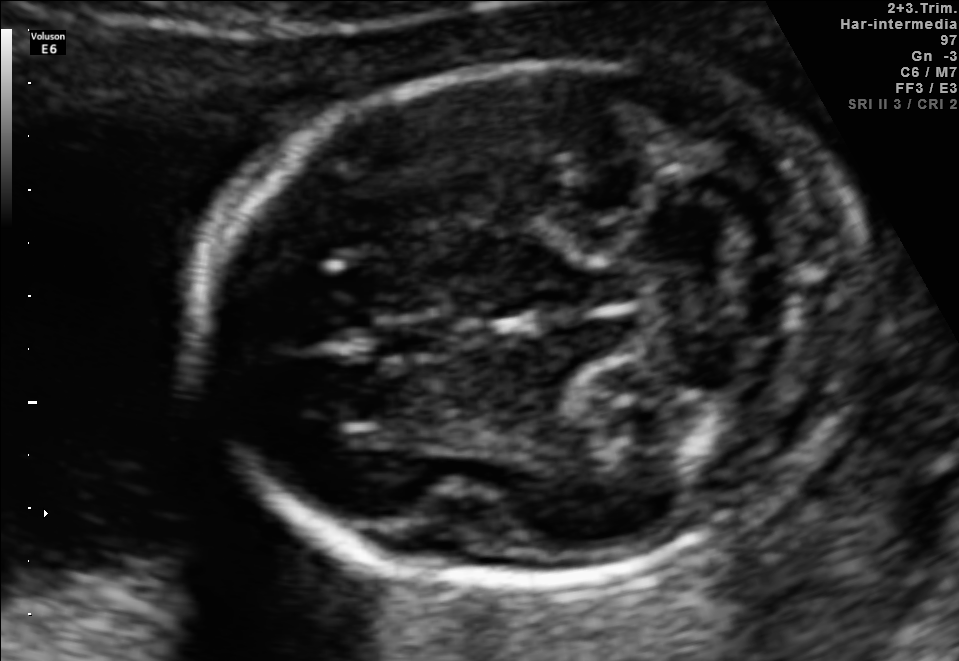
Fetal brain, trans-cerebellum plane. Locate the fetal head.

Head: [201,59,868,584]